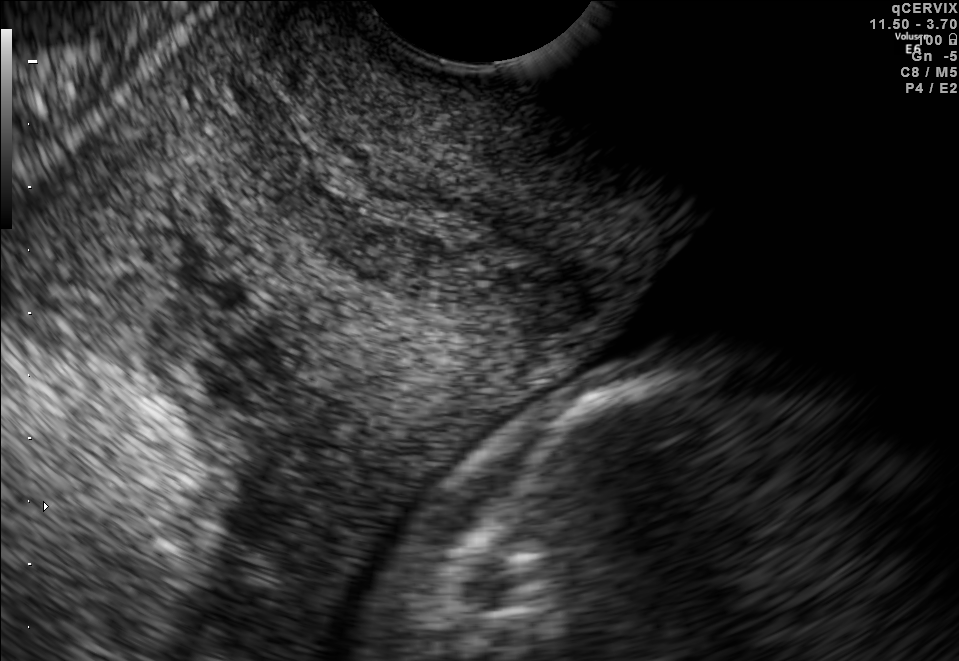
This is a 2D ultrasound frame. Does it show fetal abdomen, fetal brain, fetal femur, fetal thorax, maternal cervix, or other? If it's fetal brain and one of the three standard brain planes (trans-thalamic, trans-cerebellum, trans-ventricular), name which.

Maternal cervix